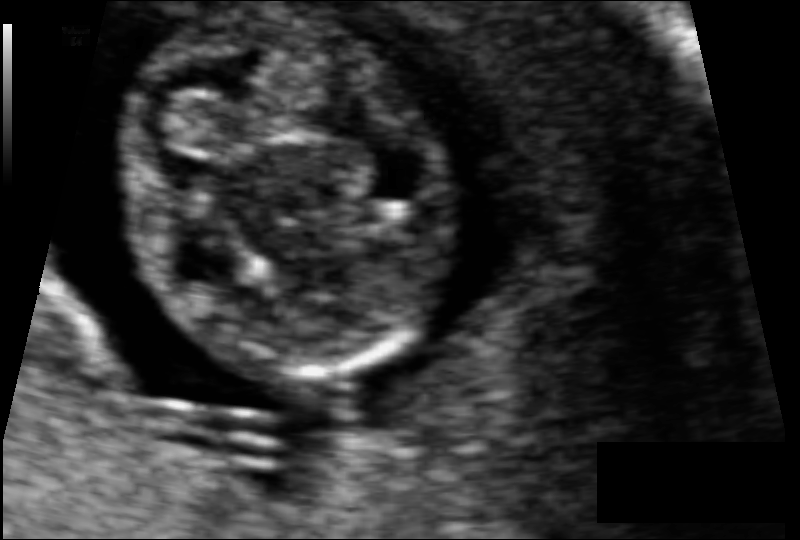
What is the fetal head circumference? Image width is 49.6 mm.

68.8 mm